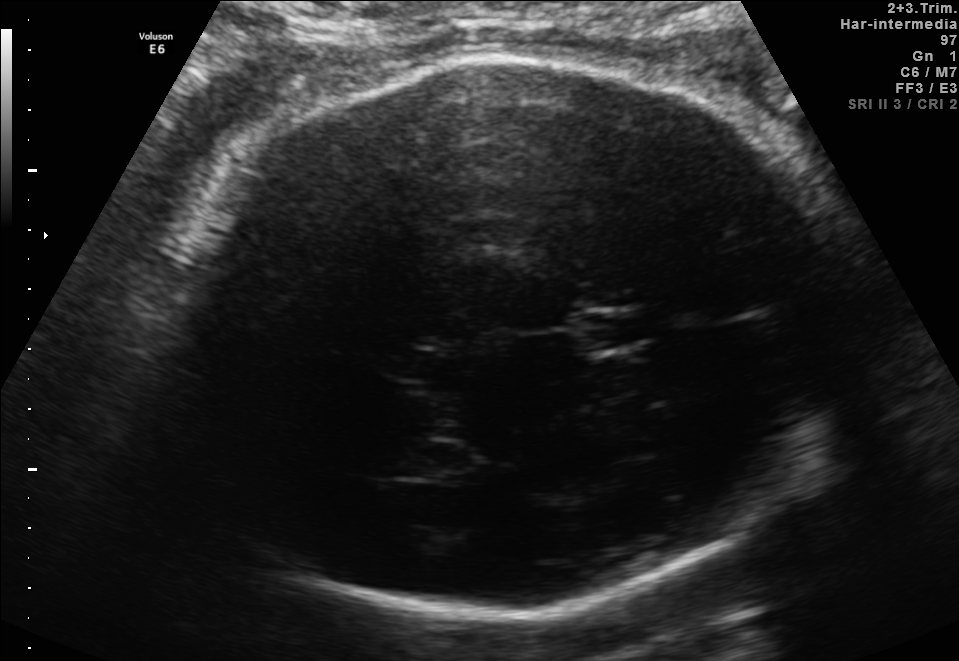
In this fetal brain, trans-thalamic plane, give the bounding box of the fetal head.

[154,55,851,612]